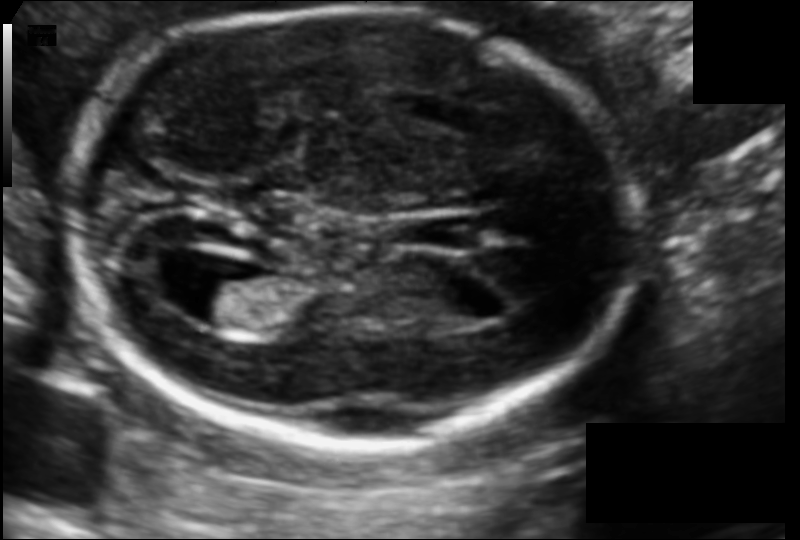
Estimate the fetal head circumference from this 2D ultrasound.

Head circumference: 171.0 mm (image width 83.9 mm).